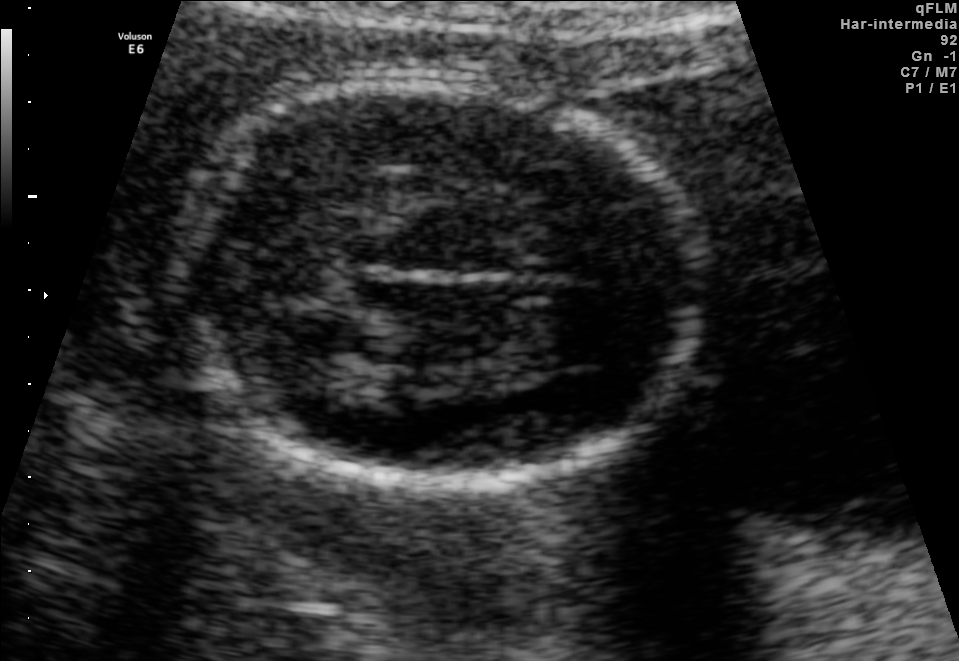
Fetal brain, trans-thalamic plane. Locate the fetal head and, if visible, the cavum septum pellucidum (CSP) and lateral ventricle (LV). Give bounding boxes as [x1,y1,x2,y2].

Head: [171,78,702,483]